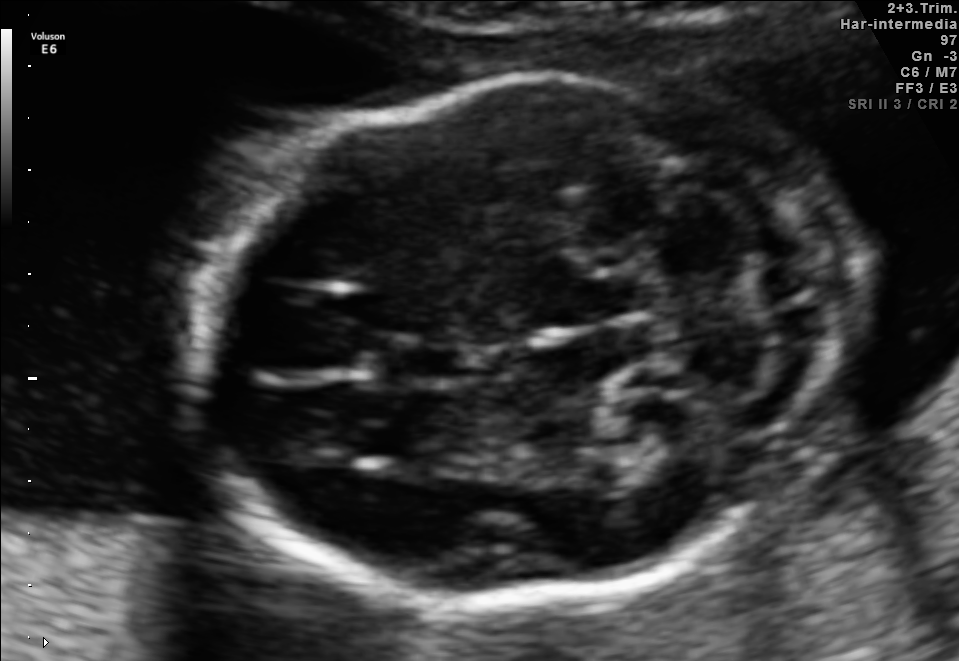
Identify the standard plane in this ultrasound image: fetal abdomen, fetal brain, fetal femur, fetal thorax, maternal cervix, or other. If it's fetal brain and one of the three standard brain planes (trans-thalamic, trans-cerebellum, trans-ventricular), name which.

Fetal brain (trans-cerebellum plane)